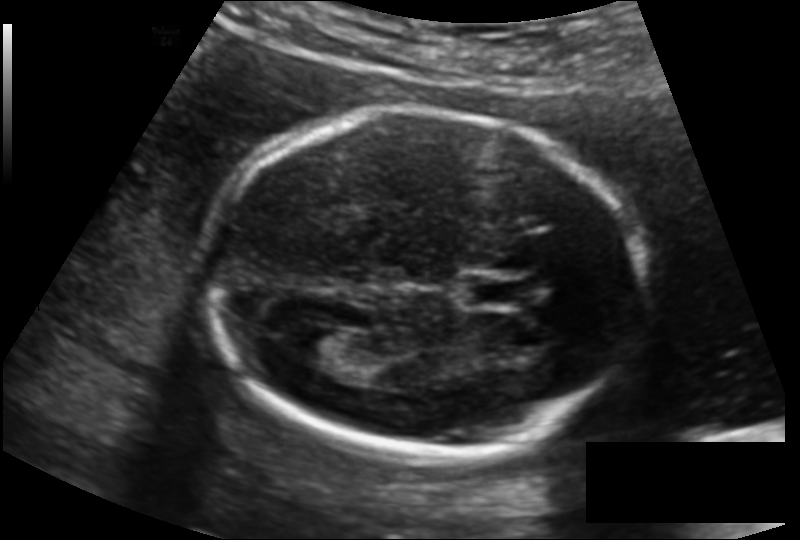
In this fetal head ultrasound, give the bounding box of the lateral ventricle. Image width: 107.6 mm.

[285,317,357,374]